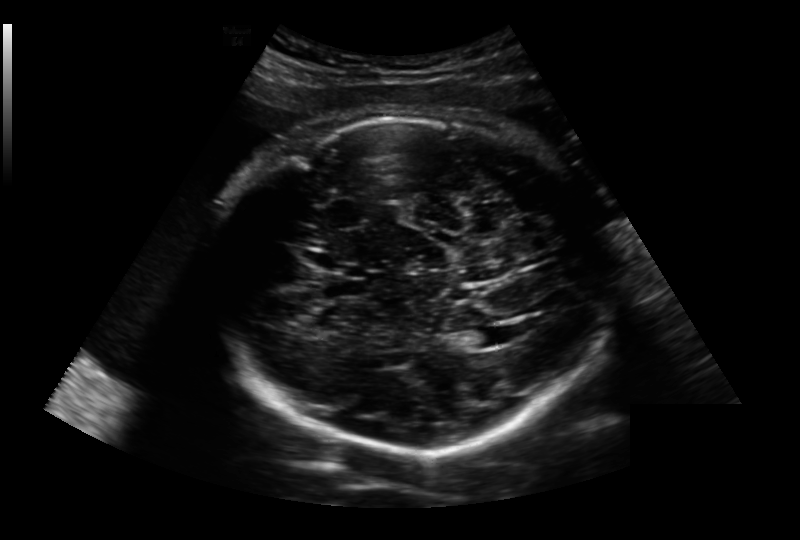
In this fetal head ultrasound, give the bounding box of the lateral ventricle. Image width: 188.7 mm.

[461,324,509,351]